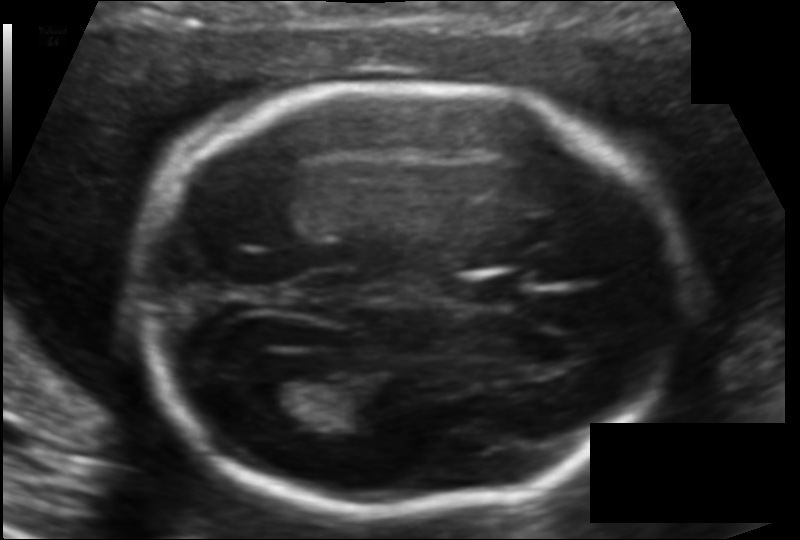
Fetal head ultrasound. Image width: 94.1 mm. Locate the fetal head and, if visible, the cavum septum pellucidum (CSP) and lateral ventricle (LV). Give bounding boxes as [x1,y1,x2,y2].

Head: [135,82,675,509]
CSP: [464,268,535,311]
Lateral ventricle: [248,372,340,428]